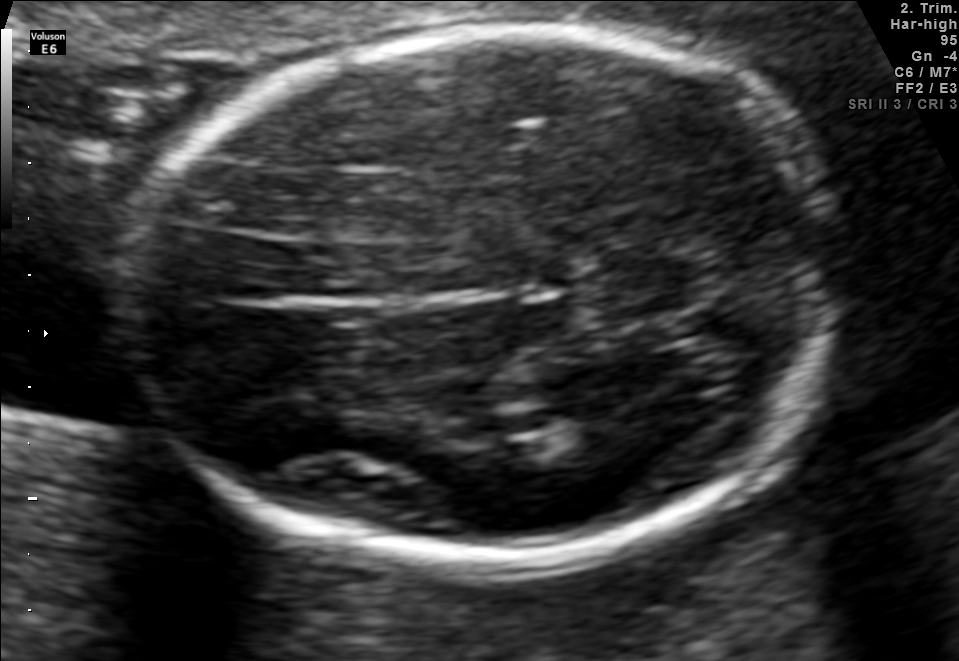
Which standard ultrasound plane is shown: fetal abdomen, fetal brain, fetal femur, fetal thorax, maternal cervix, or other? If it's fetal brain and one of the three standard brain planes (trans-thalamic, trans-cerebellum, trans-ventricular), name which.

Fetal brain (trans-thalamic plane)